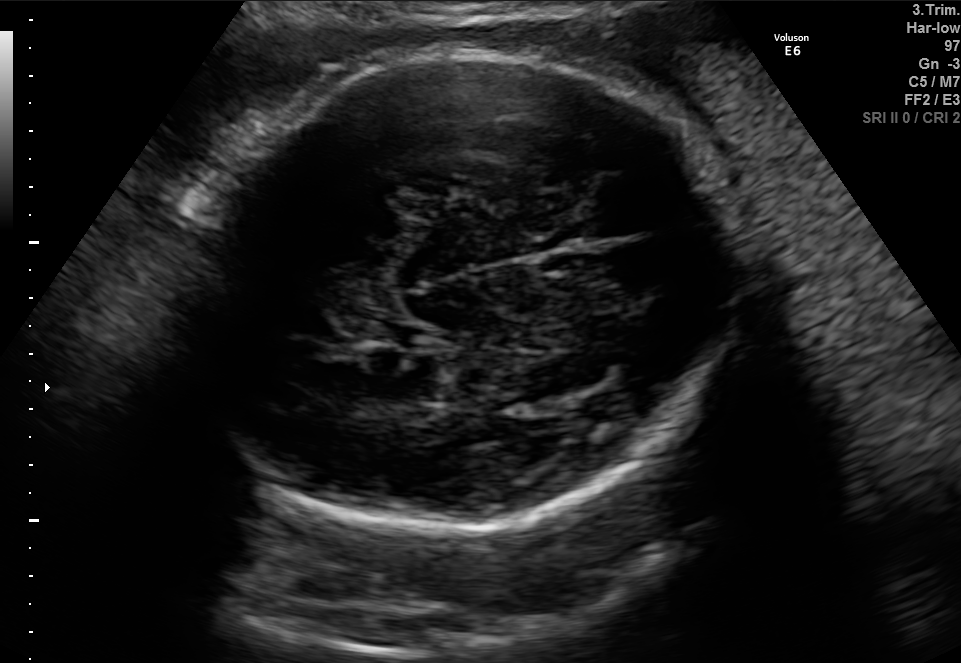
Fetal brain, trans-thalamic plane. Give [x1,y1,x2,y2] bounding boxes for each visible structure among: fetal head, CSP, LV.

Head: [187,55,738,534]